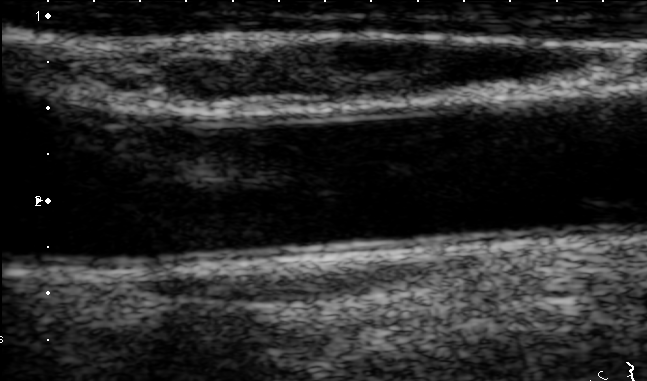
Identify the standard plane in this ultrasound image: fetal abdomen, fetal brain, fetal femur, fetal thorax, maternal cervix, or other. If it's fetal brain and one of the three standard brain planes (trans-thalamic, trans-cerebellum, trans-ventricular), name which.

Other